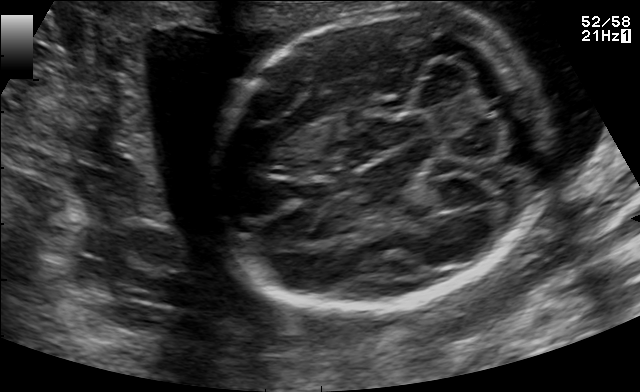
In this fetal brain, trans-cerebellum plane, give bounding boxes for the head outline, cavum septum pellucidum (CSP), and lateral ventricle (LV), where visible.

Head: [220,9,537,311]
CSP: [291,175,340,211]